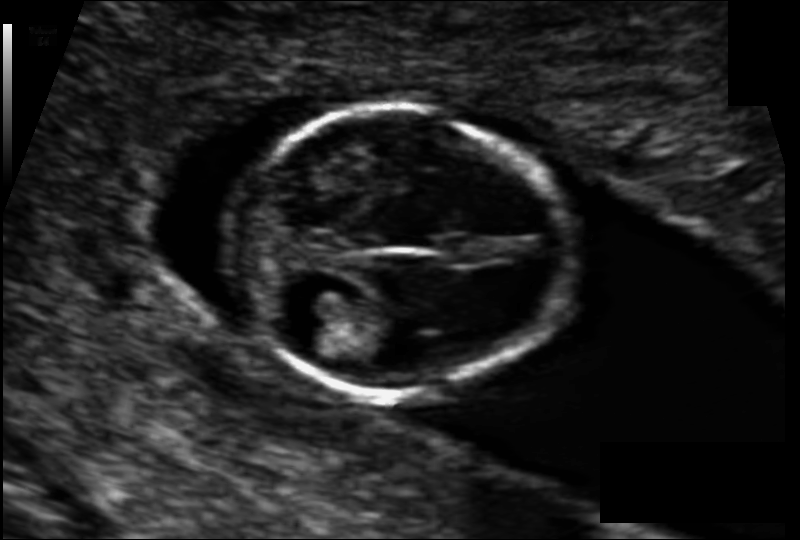
From this fetal ultrasound, estimate the head circumference (image width 63.0 mm).

Head circumference: 78.5 mm.